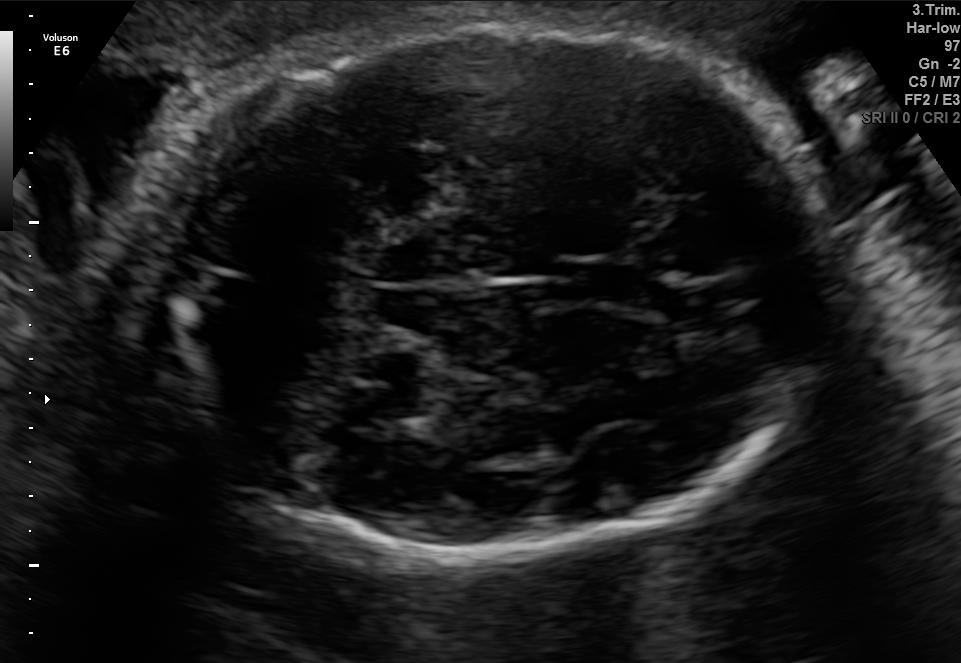
Fetal brain, trans-cerebellum plane. Locate the fetal head and, if visible, the cavum septum pellucidum (CSP) and lateral ventricle (LV). Give bounding boxes as [x1,y1,x2,y2].

Head: [140,24,829,555]
CSP: [571,255,658,312]